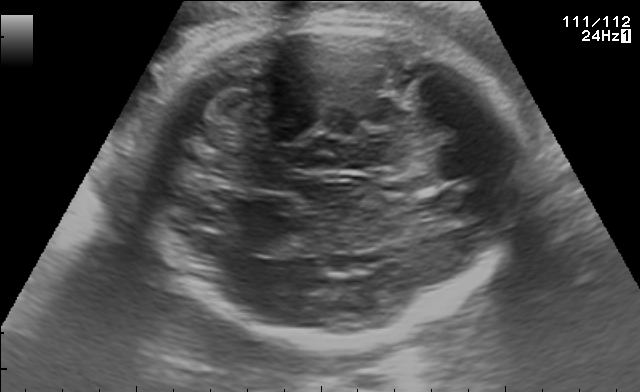
Fetal brain, trans-cerebellum plane. Locate the fetal head and, if visible, the cavum septum pellucidum (CSP) and lateral ventricle (LV). Give bounding boxes as [x1,y1,x2,y2].

Head: [143,12,525,342]